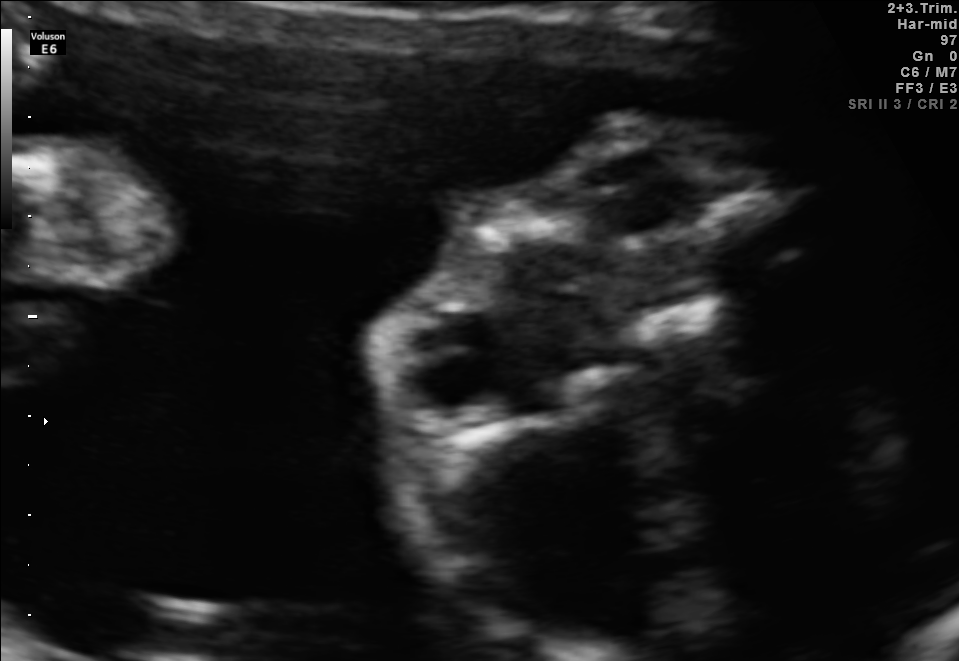
Identify the standard plane in this ultrasound image: fetal abdomen, fetal brain, fetal femur, fetal thorax, maternal cervix, or other. If it's fetal brain and one of the three standard brain planes (trans-thalamic, trans-cerebellum, trans-ventricular), name which.

Other